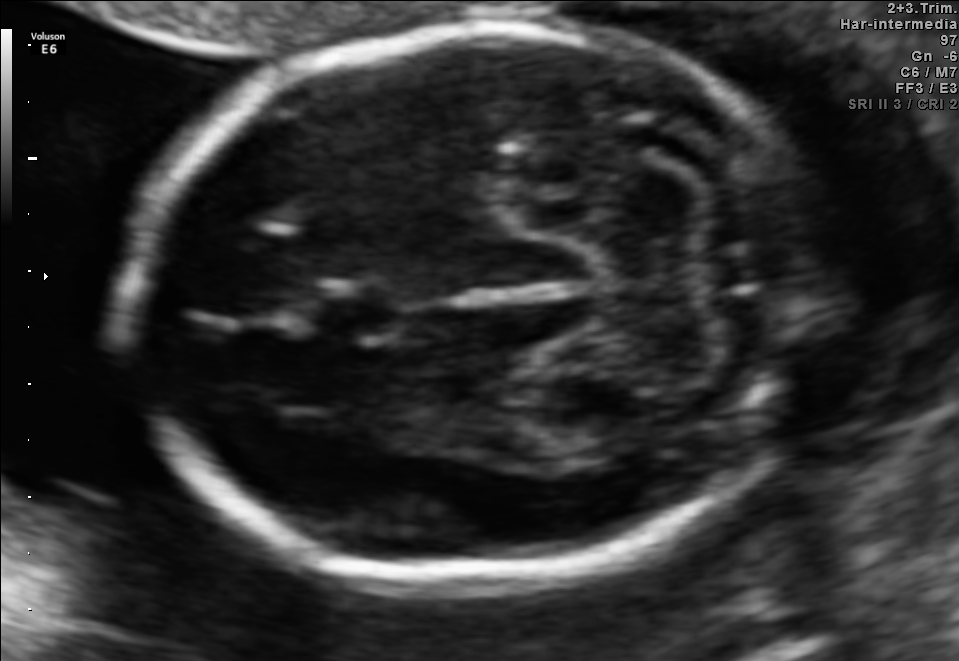
Fetal brain, trans-cerebellum plane. Give [x1,y1,x2,y2] bounding boxes for each visible structure among: fetal head, CSP, LV.

Head: [124,20,817,583]
CSP: [308,281,404,347]